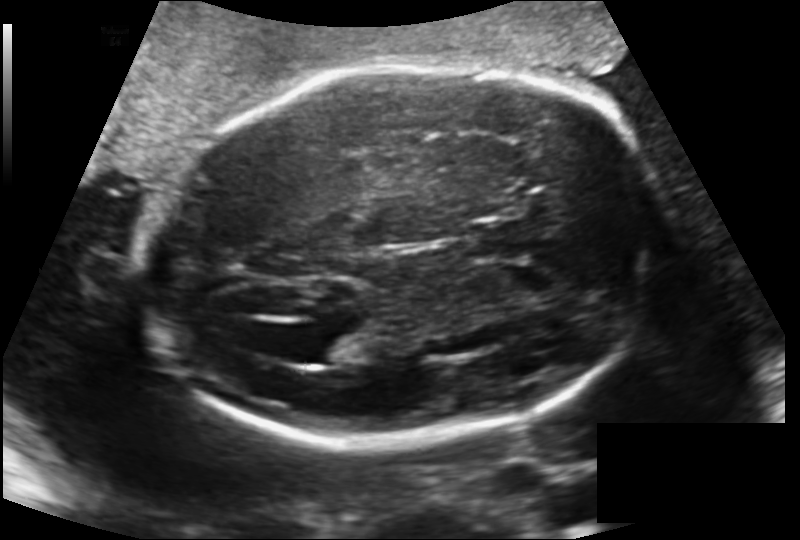
In this fetal head ultrasound, give the bounding box of the fetal head. Image width: 136.0 mm.

[142,63,668,444]